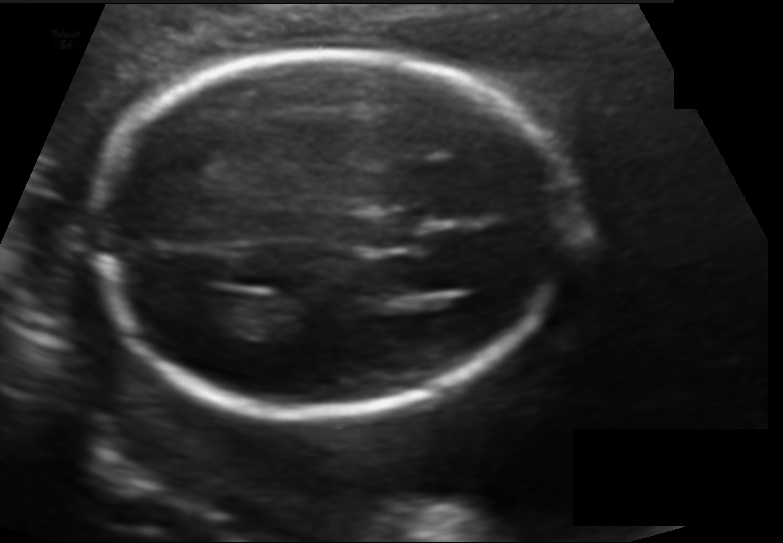
Estimate the fetal head circumference from this 2D ultrasound.

Head circumference: 174.2 mm (image width 100.2 mm).